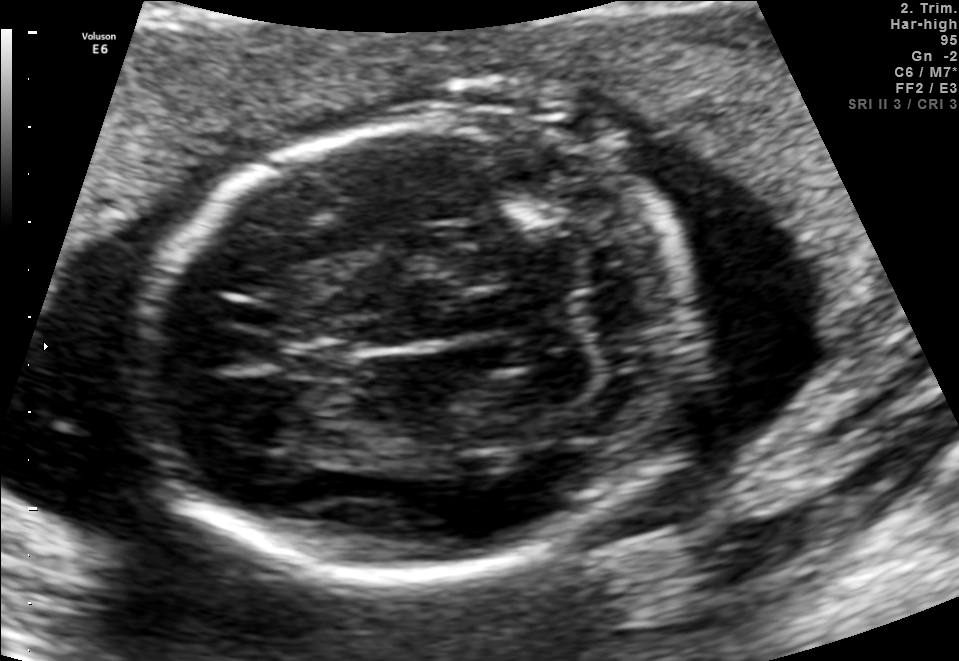
Fetal brain, trans-cerebellum plane. Where is the fetal head?

Head bounding box: [137,124,688,573]